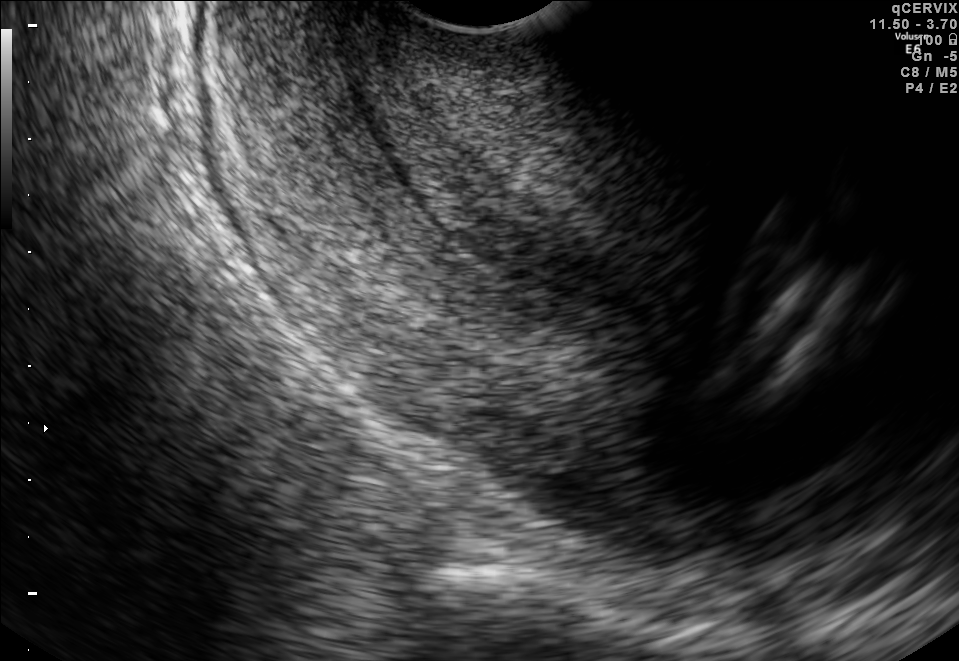
This is a 2D ultrasound frame. Does it show fetal abdomen, fetal brain, fetal femur, fetal thorax, maternal cervix, or other? If it's fetal brain and one of the three standard brain planes (trans-thalamic, trans-cerebellum, trans-ventricular), name which.

Maternal cervix